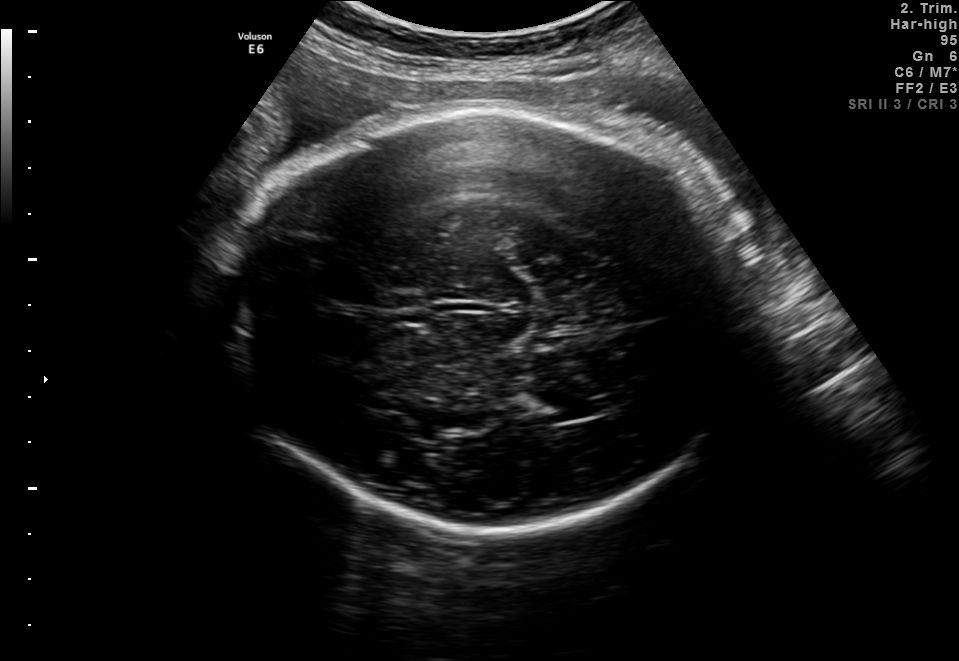
In this fetal brain, trans-thalamic plane, give the bounding box of the lateral ventricle.

[513,380,609,429]